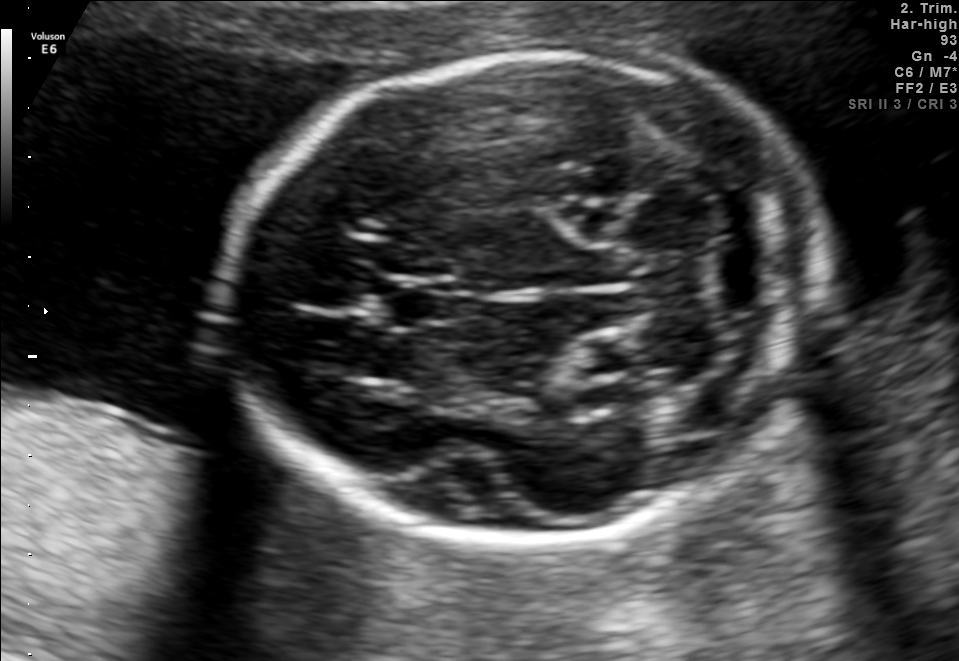
Fetal brain, trans-cerebellum plane. Give [x1,y1,x2,y2] bounding boxes for each visible structure among: fetal head, CSP, LV.

Head: [228,54,819,539]
CSP: [380,277,460,330]